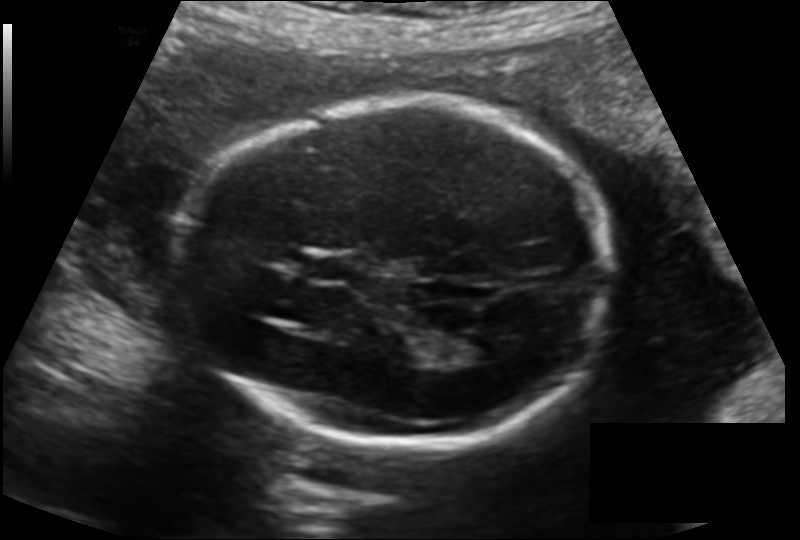
Fetal head ultrasound. Image width: 115.3 mm. Locate the lateral ventricle.

Lateral ventricle: [446,329,504,366]